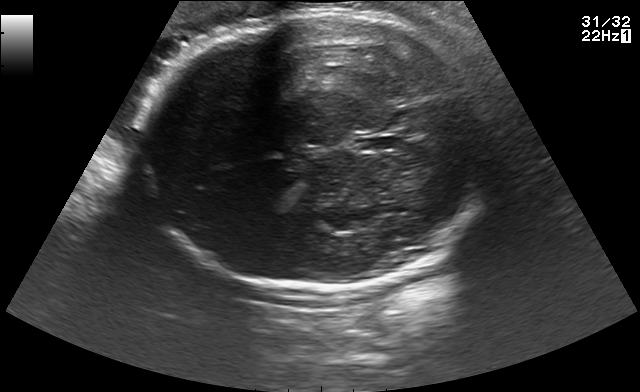
In this fetal brain, trans-thalamic plane, give the bounding box of the fetal head.

[138,14,495,290]